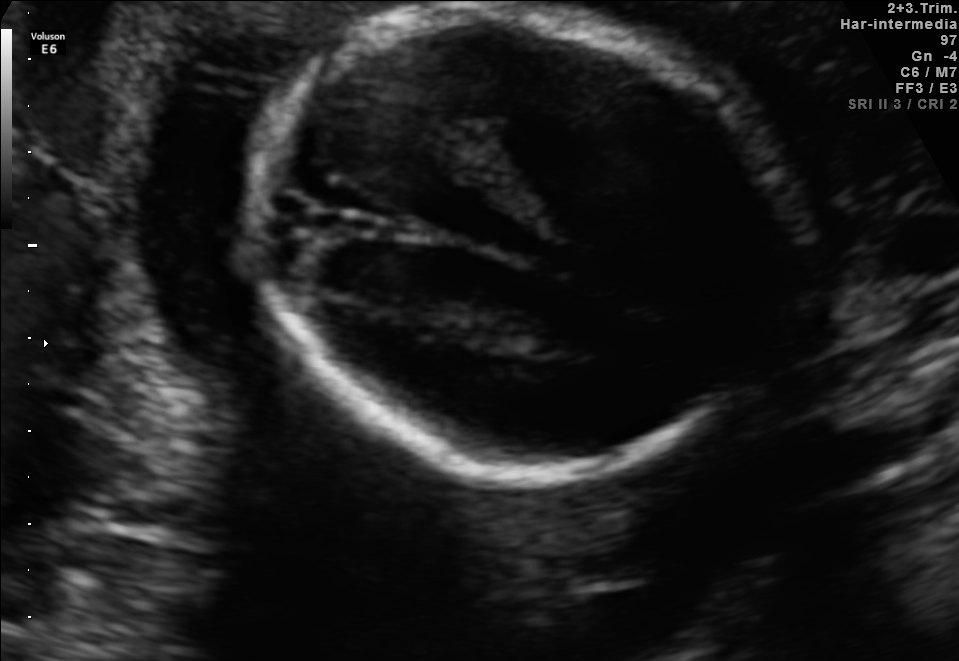
Fetal brain, trans-thalamic plane. Where is the fetal head?

Head bounding box: [253,11,804,474]